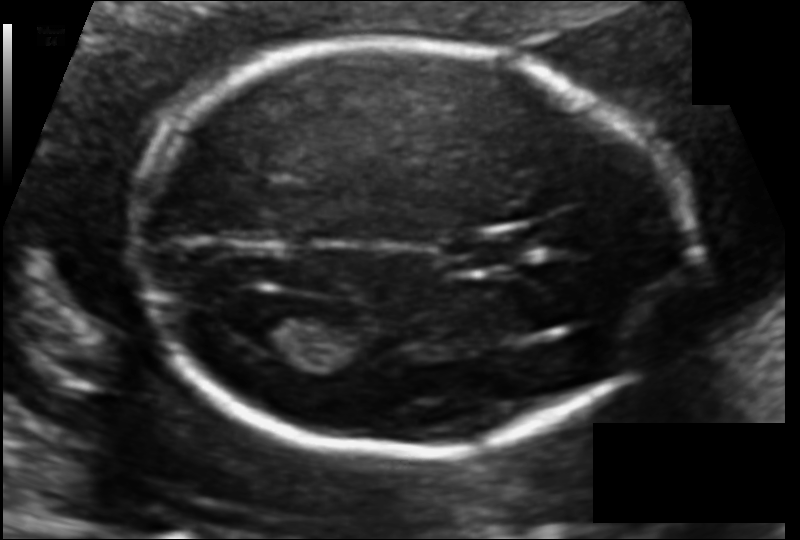
Estimate the fetal head circumference from this 2D ultrasound. Image width: 84.8 mm.

Head circumference: 166.4 mm.